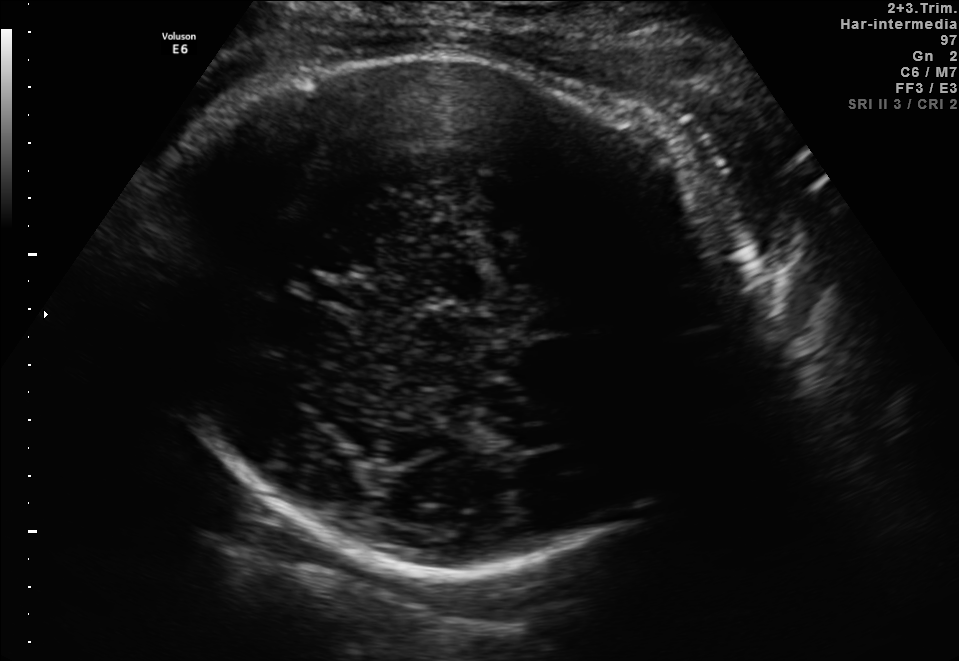
Which standard ultrasound plane is shown: fetal abdomen, fetal brain, fetal femur, fetal thorax, maternal cervix, or other? If it's fetal brain and one of the three standard brain planes (trans-thalamic, trans-cerebellum, trans-ventricular), name which.

Fetal brain (trans-thalamic plane)